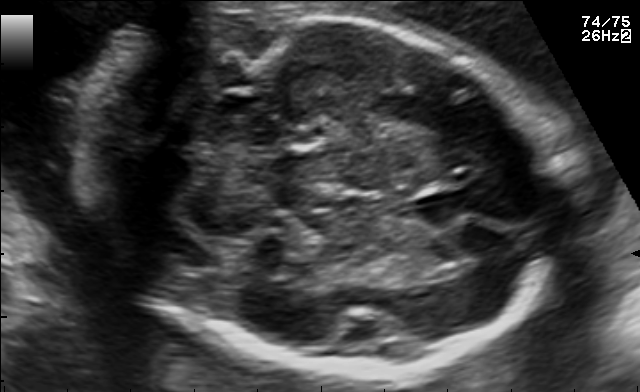
In this fetal brain, trans-cerebellum plane, give bounding boxes for the head outline, cavum septum pellucidum (CSP), and lateral ventricle (LV), where visible.

Head: [93,12,559,372]